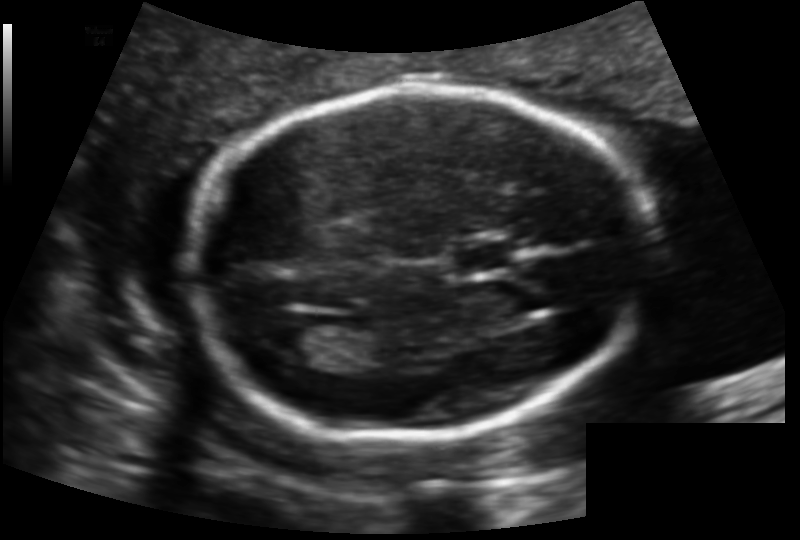
In this fetal head ultrasound, give the bounding box of the cavum septum pellucidum. Image width: 103.4 mm.

[450,239,514,277]